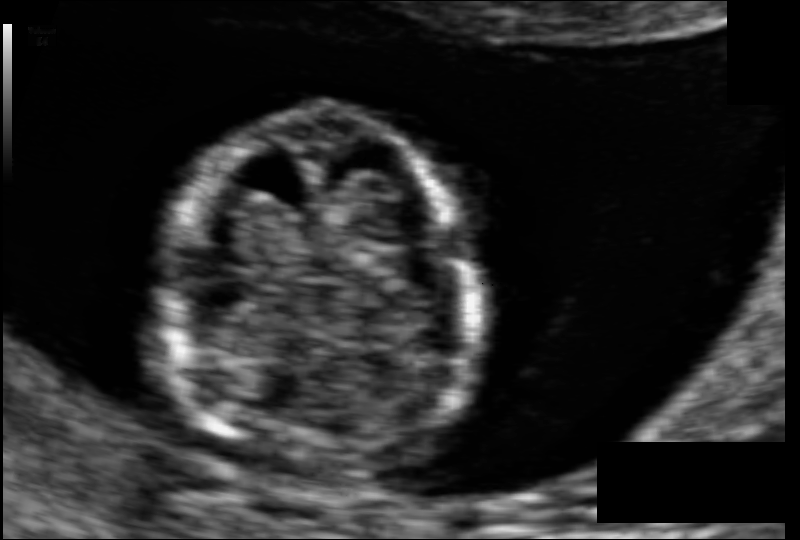
In this fetal head ultrasound, give bounding boxes for the head outline, cavum septum pellucidum (CSP), and lateral ventricle (LV), where visible. Image width: 54.8 mm.

Head: [166,113,481,484]